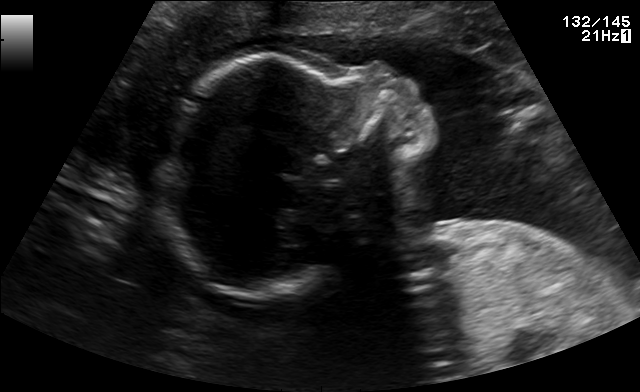
Identify the standard plane in this ultrasound image: fetal abdomen, fetal brain, fetal femur, fetal thorax, maternal cervix, or other. If it's fetal brain and one of the three standard brain planes (trans-thalamic, trans-cerebellum, trans-ventricular), name which.

Other